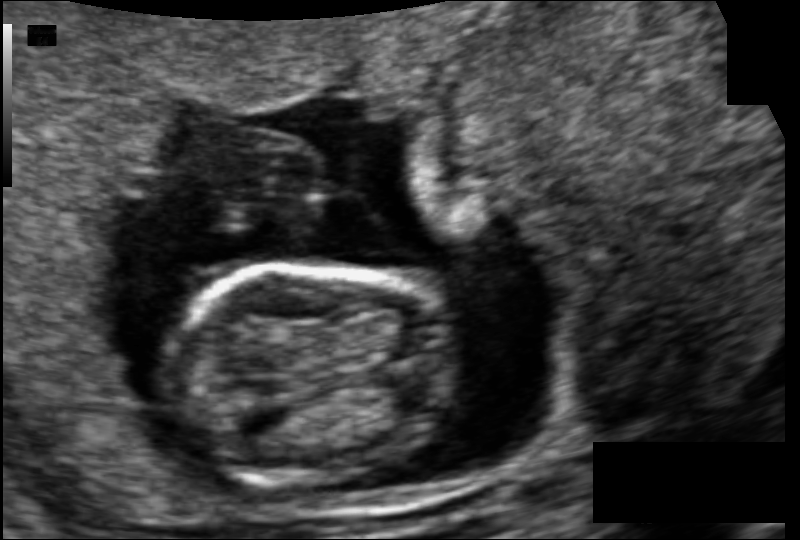
From this fetal ultrasound, estimate the head circumference (image width 70.0 mm).

Head circumference: 71.9 mm.